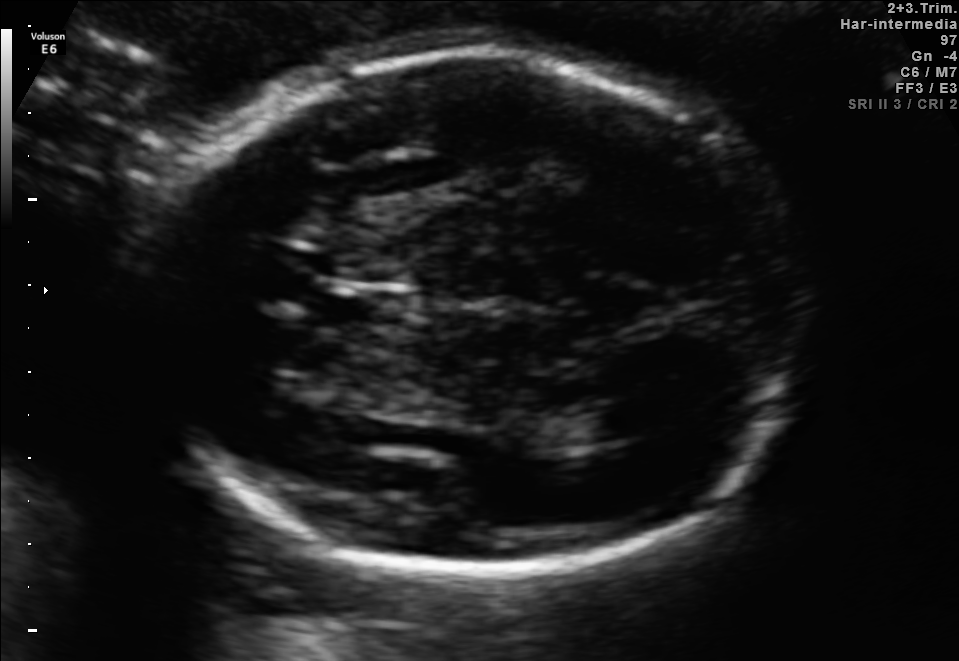
Fetal brain, trans-thalamic plane. Give [x1,y1,x2,y2] bounding boxes for each visible structure among: fetal head, CSP, LV.

Head: [150,50,801,583]
CSP: [324,293,405,326]
Lateral ventricle: [547,413,625,451]